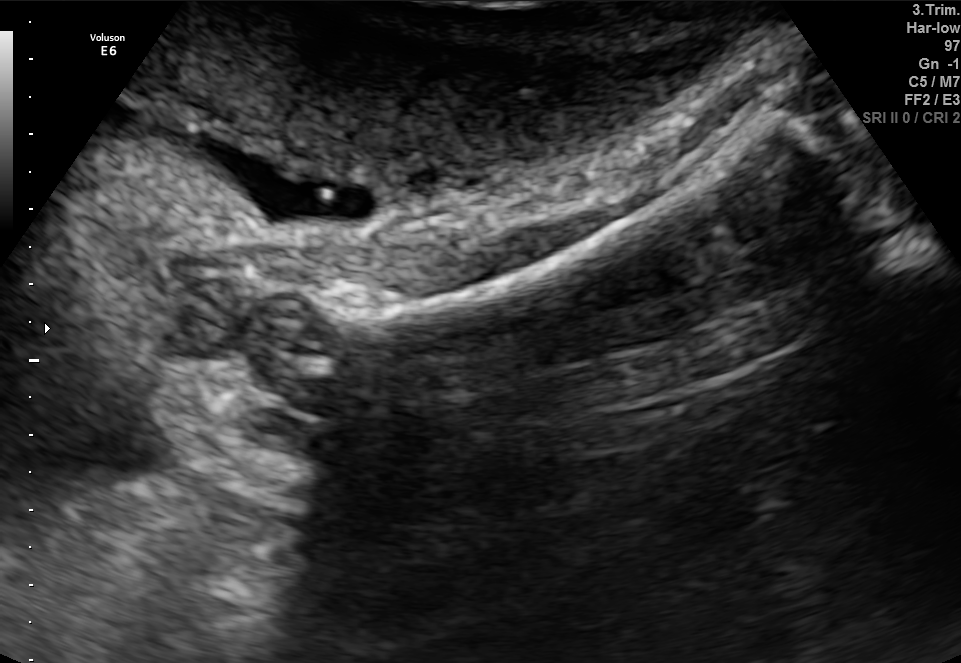
Classify this ultrasound image as one of these — fetal abdomen, fetal brain, fetal femur, fetal thorax, maternal cervix, or other. If it's fetal brain and one of the three standard brain planes (trans-thalamic, trans-cerebellum, trans-ventricular), name which.

Fetal femur